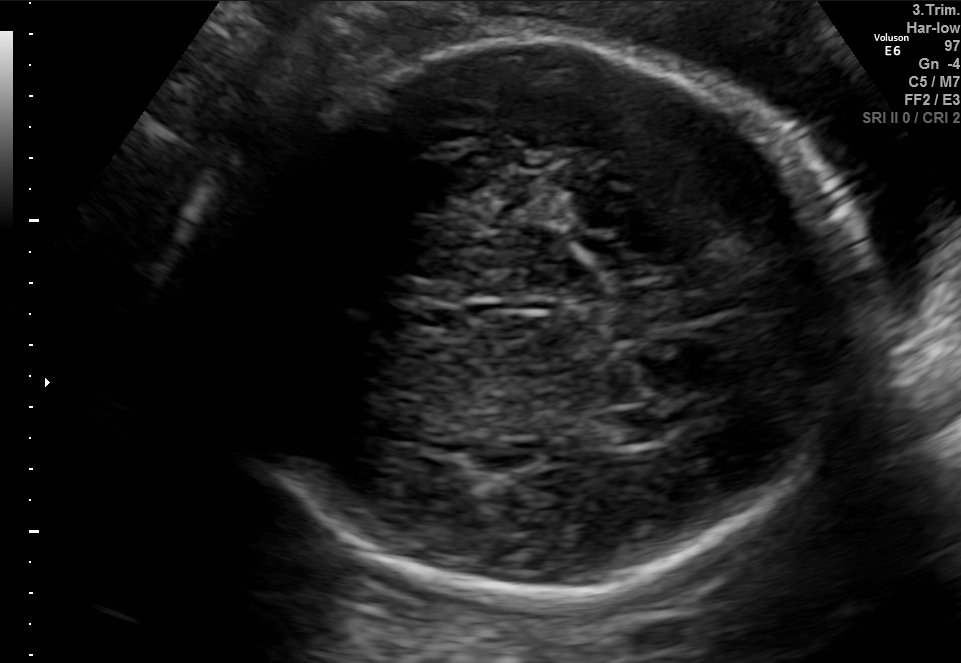
This is a 2D ultrasound frame. Does it show fetal abdomen, fetal brain, fetal femur, fetal thorax, maternal cervix, or other? If it's fetal brain and one of the three standard brain planes (trans-thalamic, trans-cerebellum, trans-ventricular), name which.

Fetal brain (trans-thalamic plane)